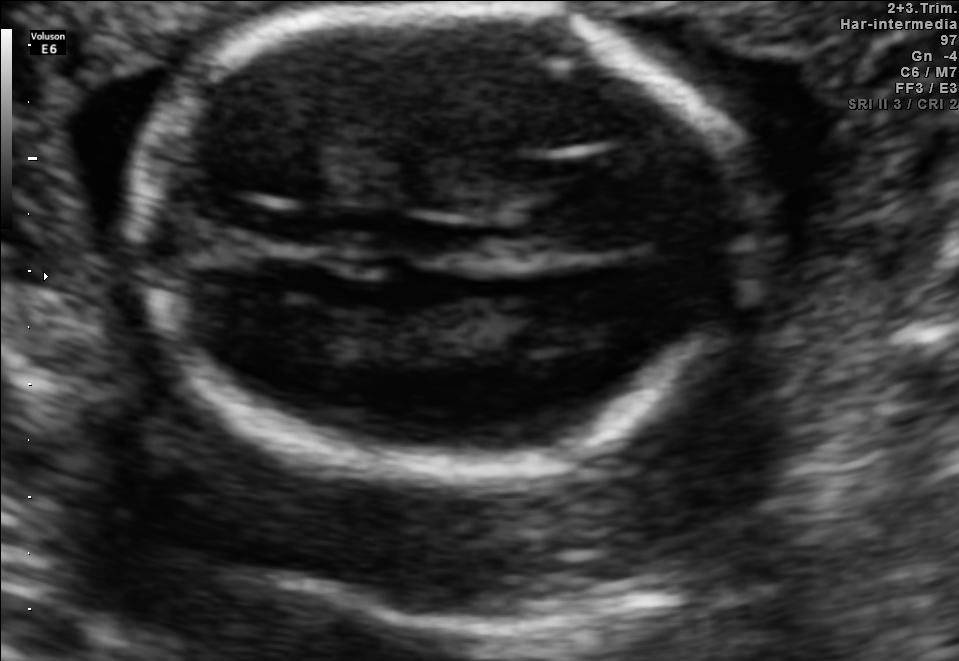
In this fetal brain, trans-thalamic plane, give bounding boxes for the head outline, cavum septum pellucidum (CSP), and lateral ventricle (LV), where visible.

Head: [134,9,765,480]
CSP: [251,203,338,247]